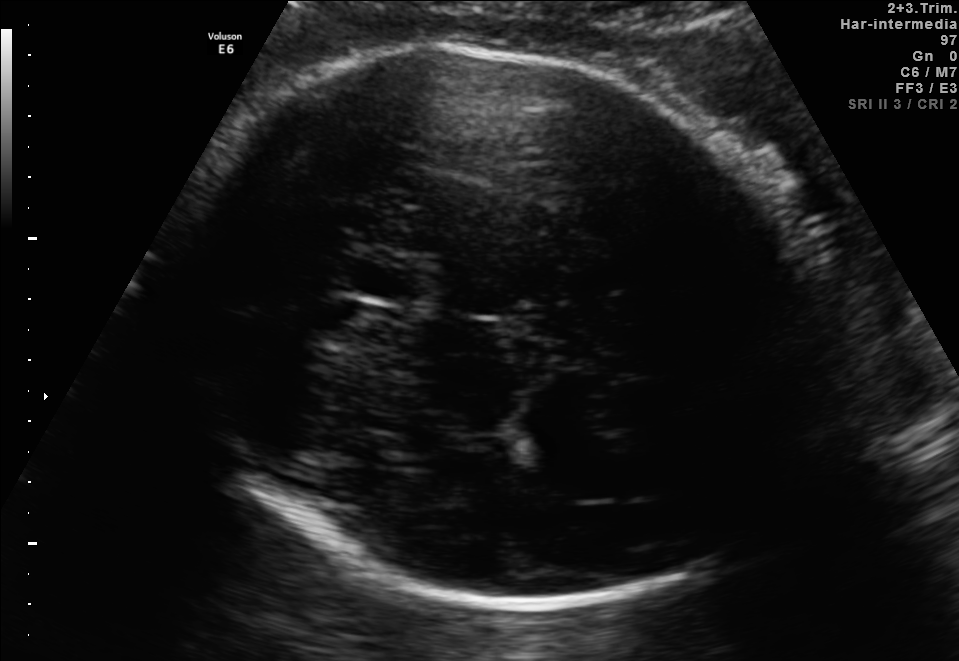
Fetal brain, trans-thalamic plane. Give [x1,y1,x2,y2] bounding boxes for each visible structure among: fetal head, CSP, LV.

Head: [179,46,818,609]
CSP: [350,257,417,304]